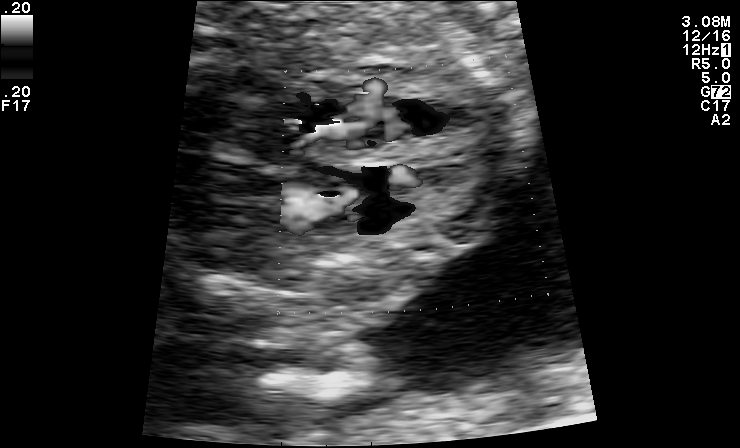
Classify this ultrasound image as one of these — fetal abdomen, fetal brain, fetal femur, fetal thorax, maternal cervix, or other. If it's fetal brain and one of the three standard brain planes (trans-thalamic, trans-cerebellum, trans-ventricular), name which.

Other